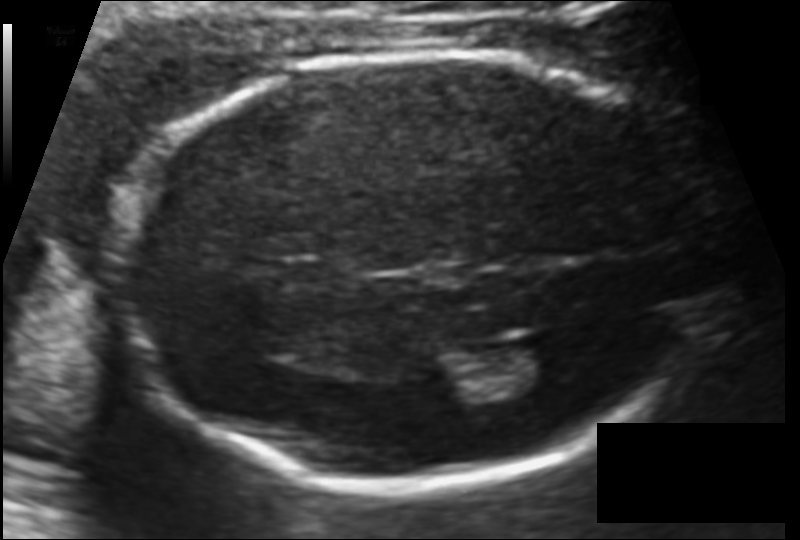
What is the fetal head circumference? Image width is 91.0 mm.

190.9 mm